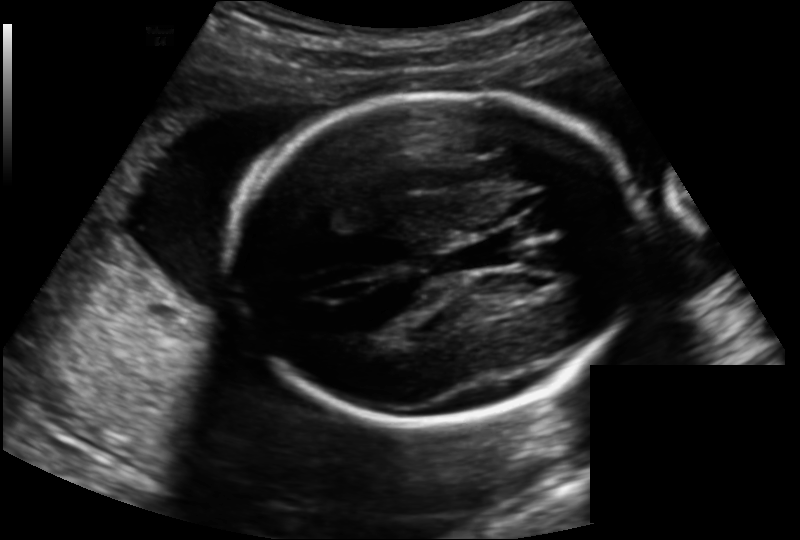
Fetal head ultrasound. Image width: 130.7 mm. Locate the fetal head and, if visible, the cavum septum pellucidum (CSP) and lateral ventricle (LV). Give bounding boxes as [x1,y1,x2,y2].

Head: [233,94,646,422]